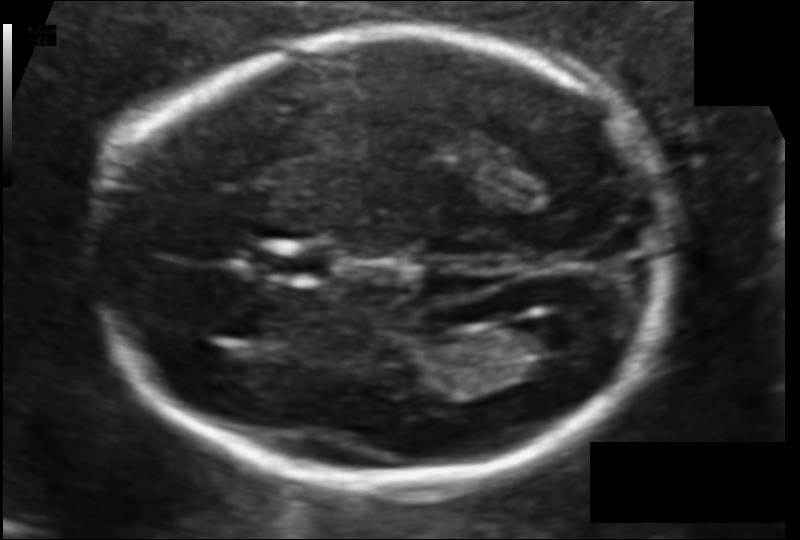
Fetal head ultrasound. Image width: 85.0 mm. Locate the lateral ventricle.

Lateral ventricle: [496,307,600,383]